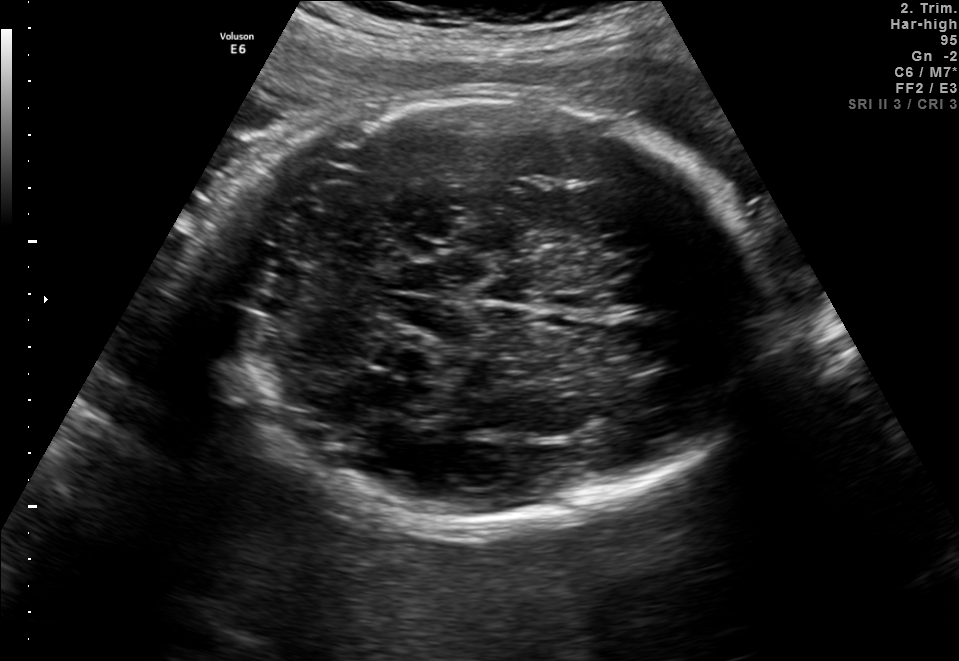
Fetal brain, trans-cerebellum plane. Locate the fetal head and, if visible, the cavum septum pellucidum (CSP) and lateral ventricle (LV). Give bounding boxes as [x1,y1,x2,y2].

Head: [222,98,753,523]